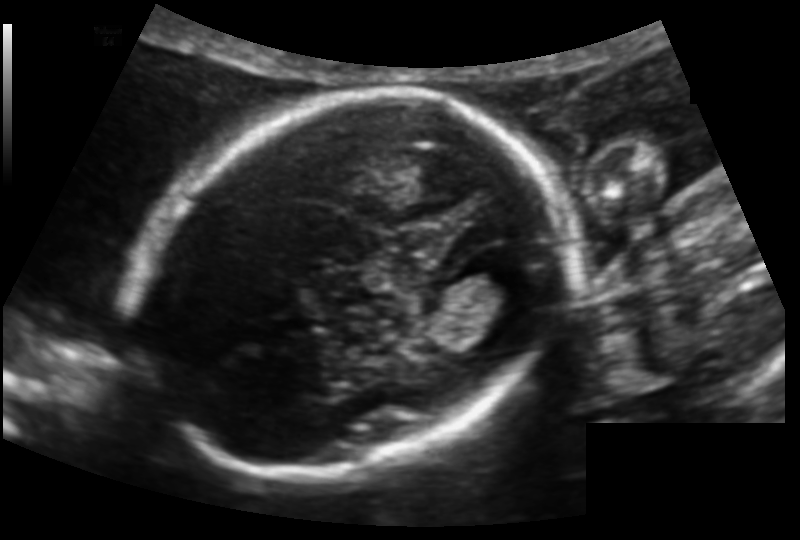
Fetal head ultrasound. Image width: 98.5 mm. Where is the lateral ventricle?

Lateral ventricle bounding box: [455,242,531,317]